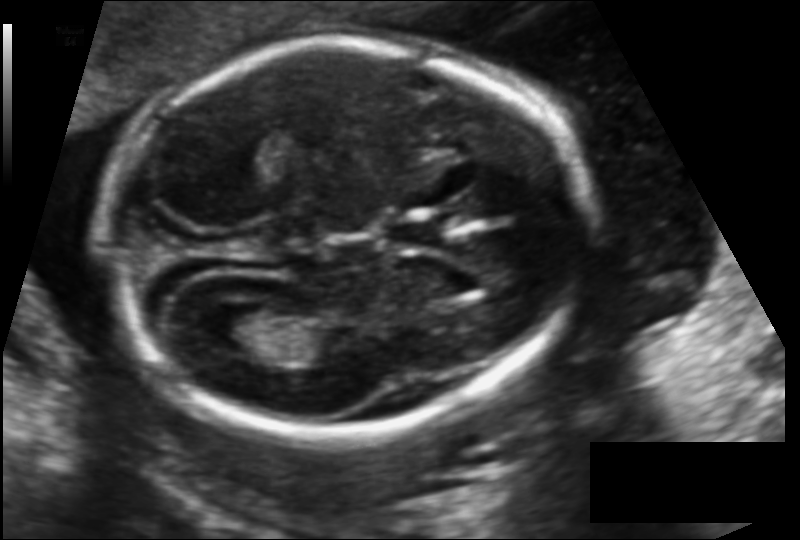
Estimate the fetal head circumference from this 2D ultrasound.

Head circumference: 173.7 mm (image width 98.7 mm).